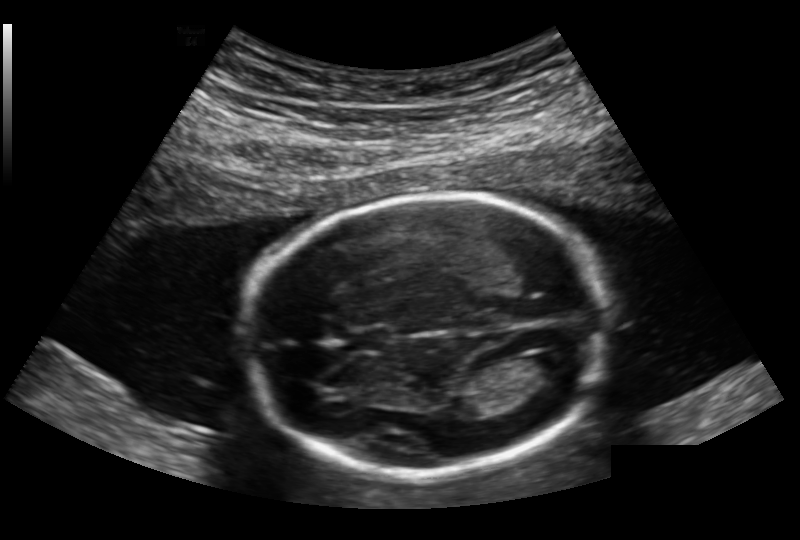
In this fetal head ultrasound, give bounding boxes for the head outline, cavum septum pellucidum (CSP), and lateral ventricle (LV), where visible. Image width: 134.4 mm.

Head: [246,195,606,474]
CSP: [349,326,394,354]
Lateral ventricle: [521,346,578,387]